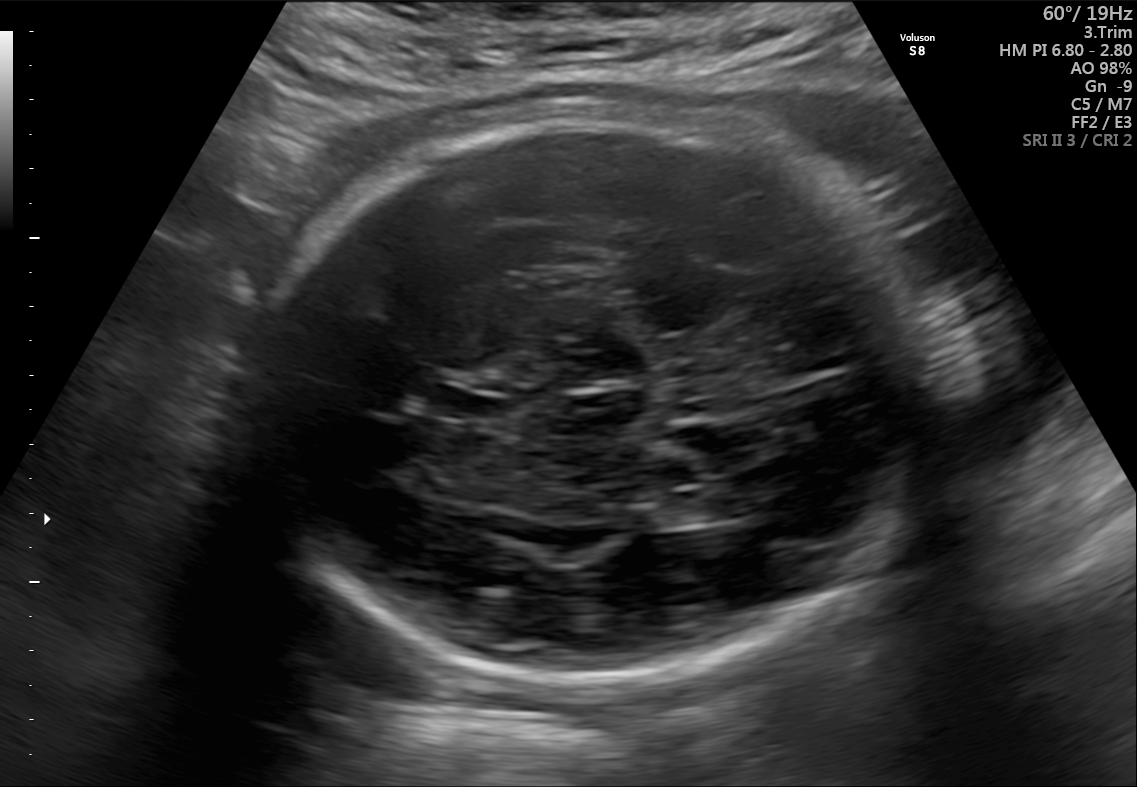
In this fetal brain, trans-ventricular plane, give bounding boxes for the head outline, cavum septum pellucidum (CSP), and lateral ventricle (LV), where visible.

Head: [248,104,937,700]